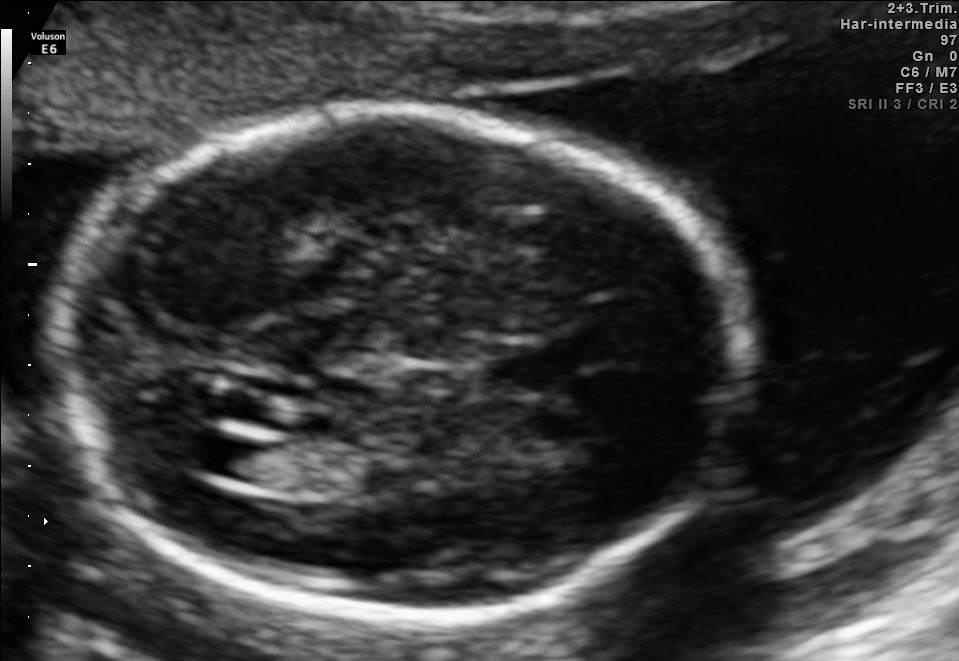
Fetal brain, trans-ventricular plane. Where is the fetal head?

Head bounding box: [44,101,771,632]